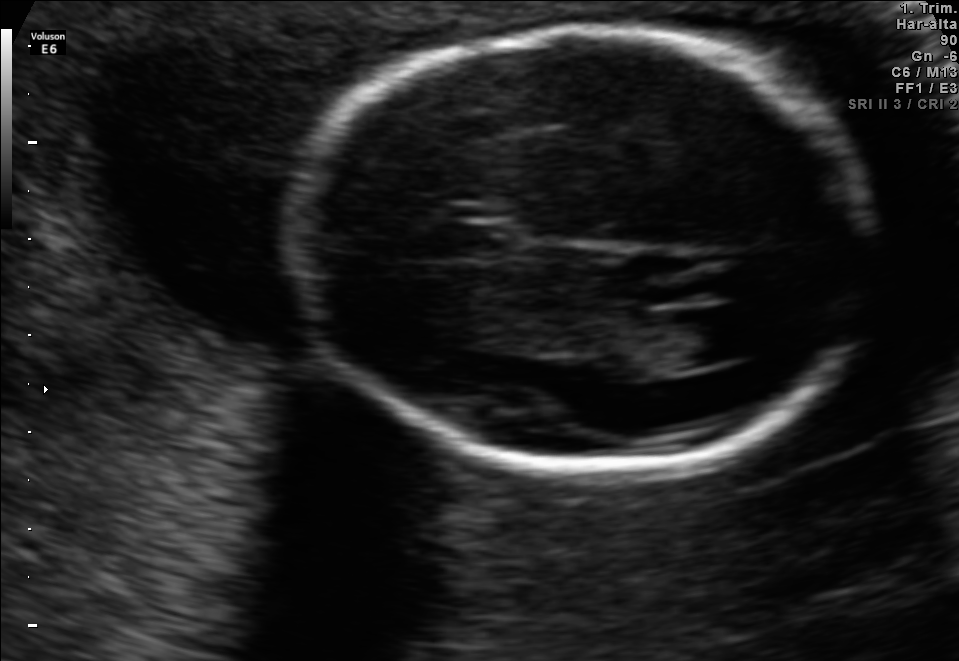
Fetal brain, trans-ventricular plane. Give [x1,y1,x2,y2] bounding boxes for each visible structure among: fetal head, CSP, LV.

Head: [281,23,888,476]
CSP: [422,224,518,259]
Lateral ventricle: [651,300,763,375]